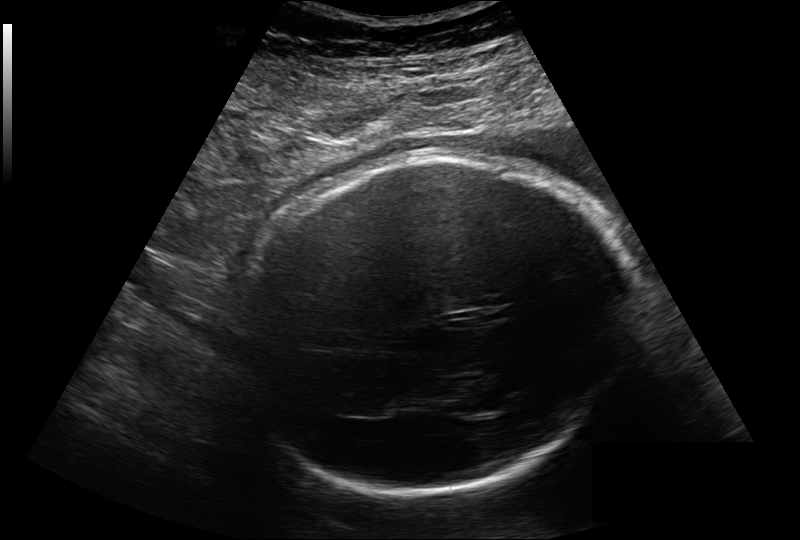
In this fetal head ultrasound, give bounding boxes for the head outline, cavum septum pellucidum (CSP), and lateral ventricle (LV), where visible. Image width: 211.0 mm.

Head: [236,154,631,493]